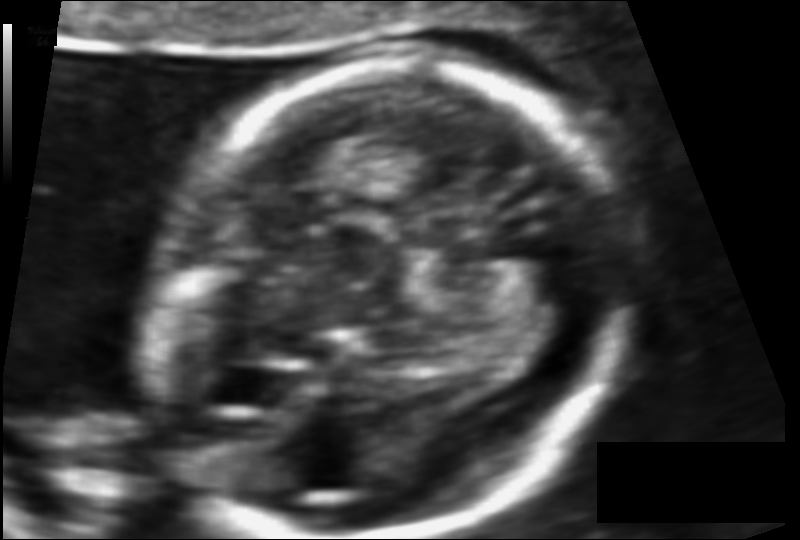
In this fetal head ultrasound, give bounding boxes for the head outline, cavum septum pellucidum (CSP), and lateral ventricle (LV), where visible. Image width: 66.0 mm.

Head: [143,65,626,536]